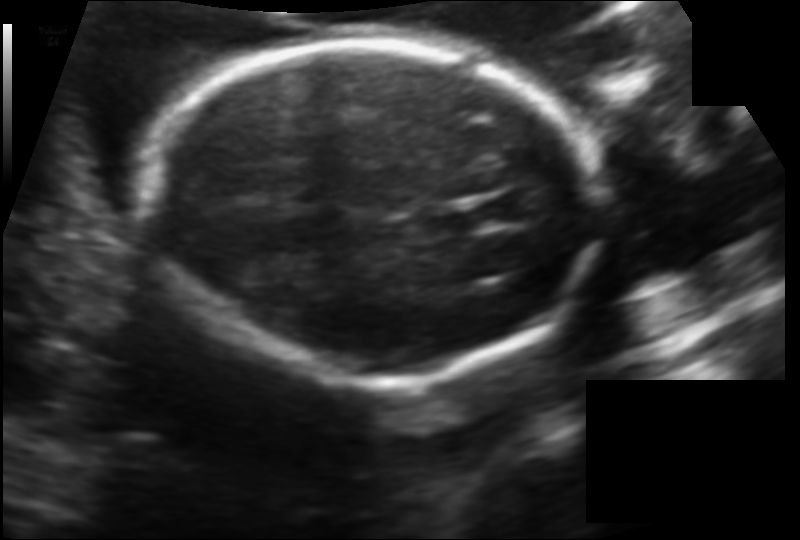
In this fetal head ultrasound, give bounding boxes for the head outline, cavum septum pellucidum (CSP), and lateral ventricle (LV), where visible. Image width: 108.5 mm.

Head: [148,41,589,383]